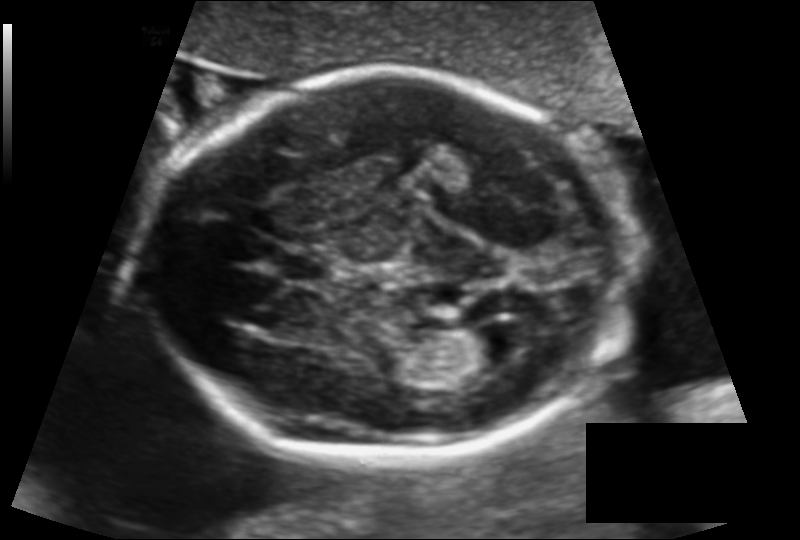
In this fetal head ultrasound, give the bounding box of the fetal head. Image width: 103.5 mm.

[146,70,632,457]